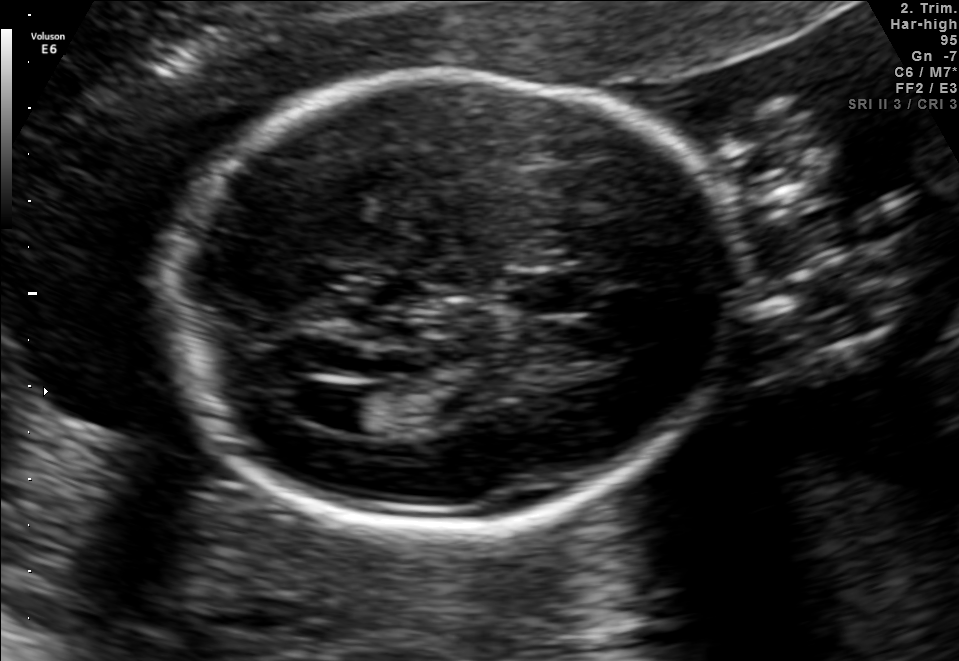
In this fetal brain, trans-ventricular plane, give the bounding box of the cavum septum pellucidum.

[497,267,601,321]